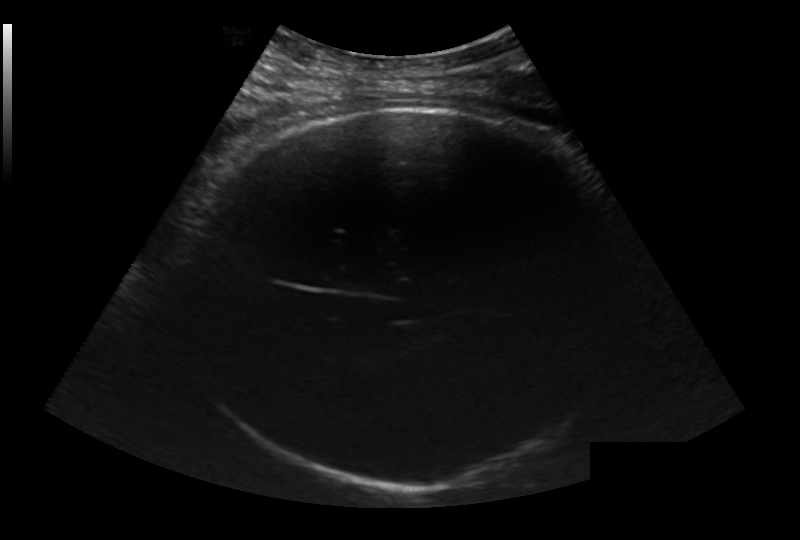
Measure the fetal head circumference shown in this ultrasound image. Image width: 188.6 mm.

Head circumference: 321.8 mm.